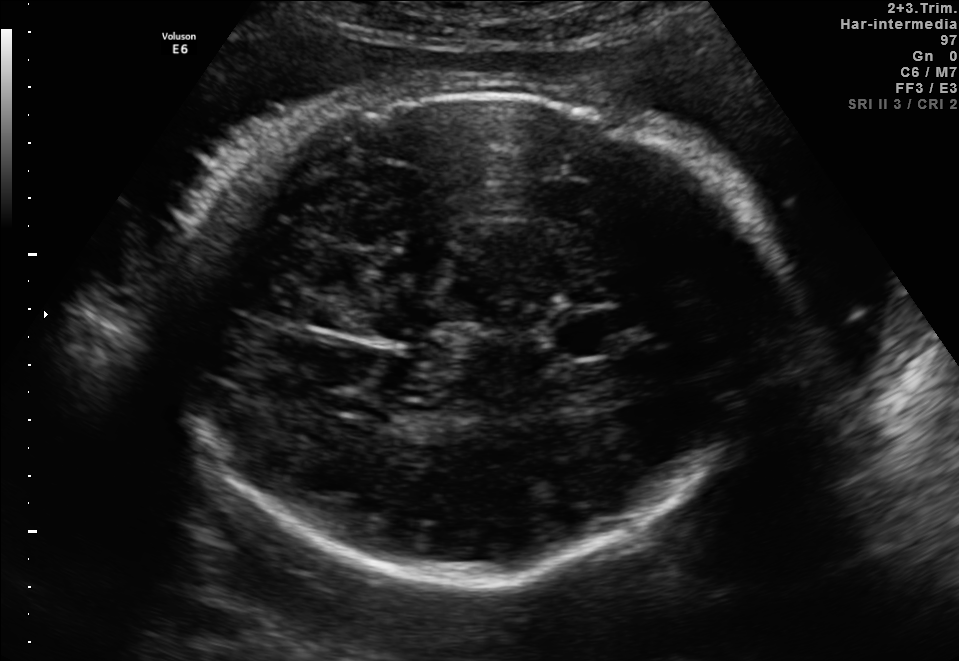
Fetal brain, trans-thalamic plane. Locate the cavum septum pellucidum.

CSP: [554,303,628,359]